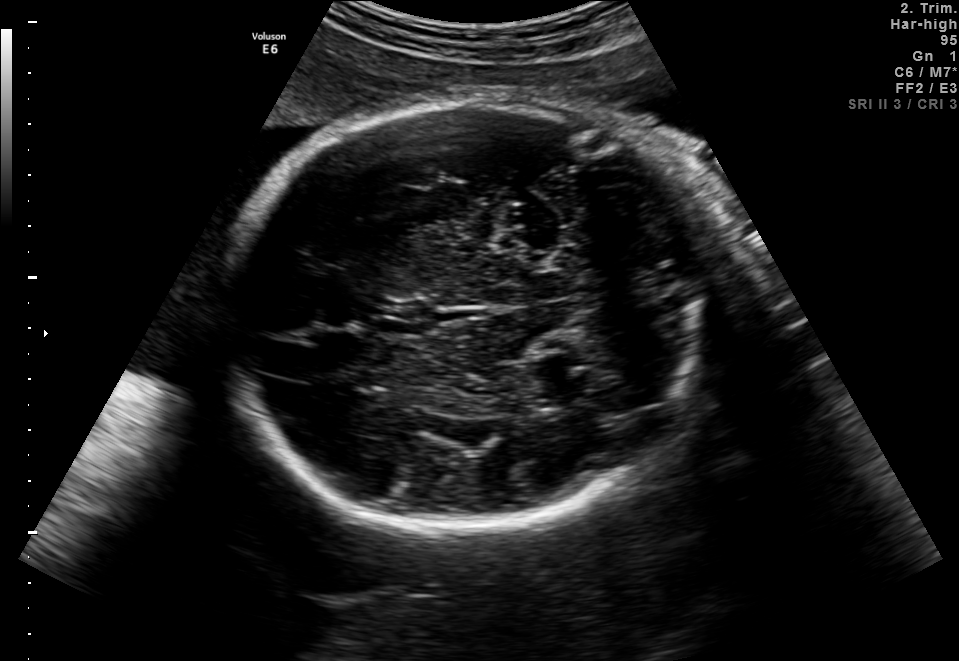
Fetal brain, trans-thalamic plane. Locate the fetal head and, if visible, the cavum septum pellucidum (CSP) and lateral ventricle (LV). Give bounding boxes as [x1,y1,x2,y2].

Head: [223,98,712,531]